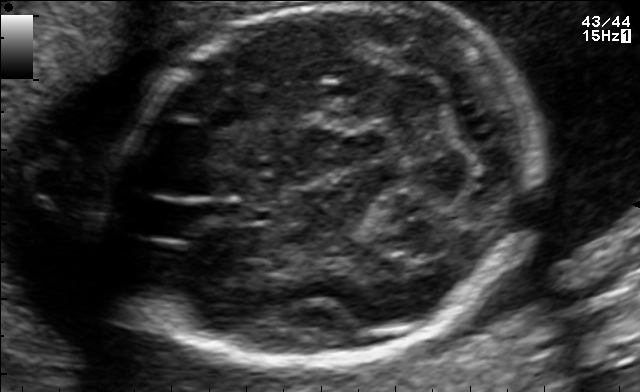
Fetal brain, trans-cerebellum plane. Give [x1,y1,x2,y2] bounding boxes for each visible structure among: fetal head, CSP, LV.

Head: [111,3,545,364]